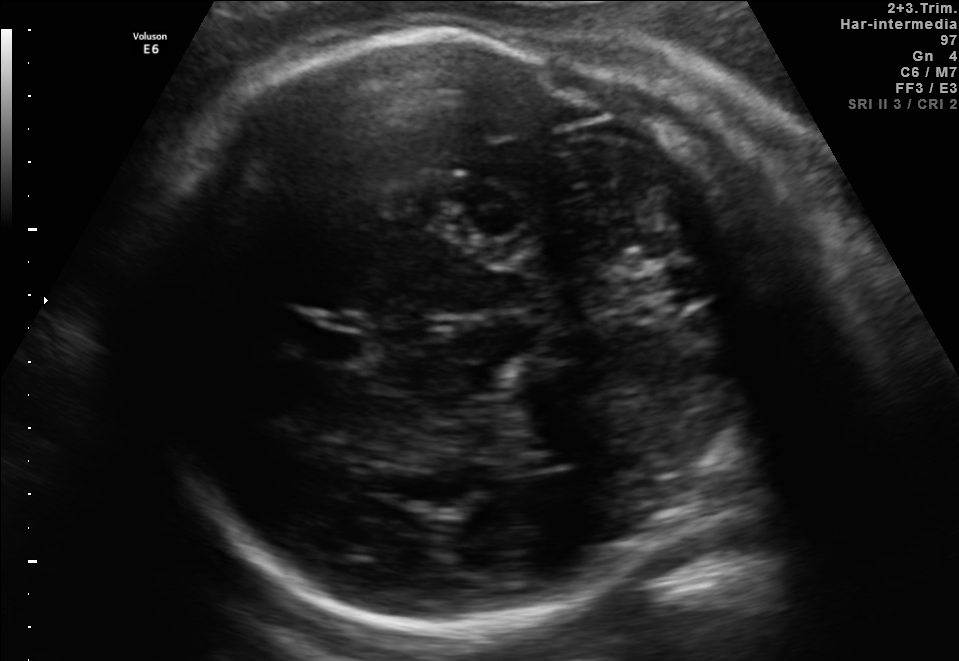
Fetal brain, trans-thalamic plane. Where is the lateral ventricle?

Lateral ventricle bounding box: [512,435,585,476]